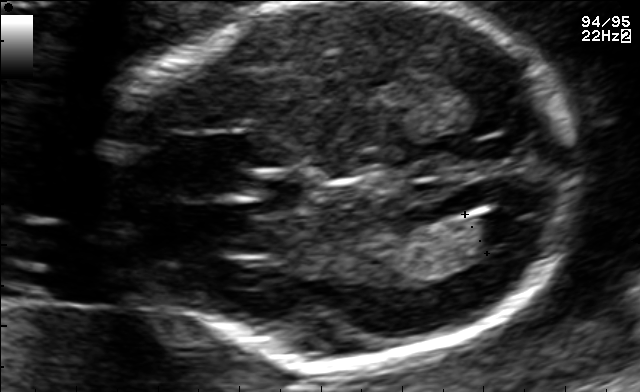
Fetal brain, trans-ventricular plane. Locate the fetal head.

Head: [94,1,595,377]